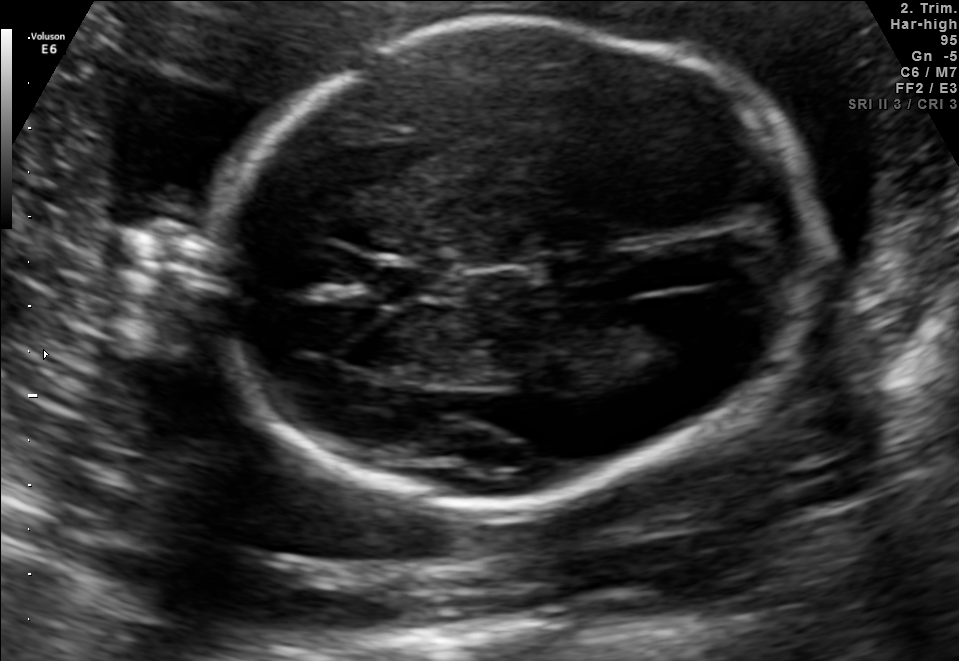
Fetal brain, trans-ventricular plane. Where is the cavum septum pellucidum?

CSP bounding box: [373,258,463,299]